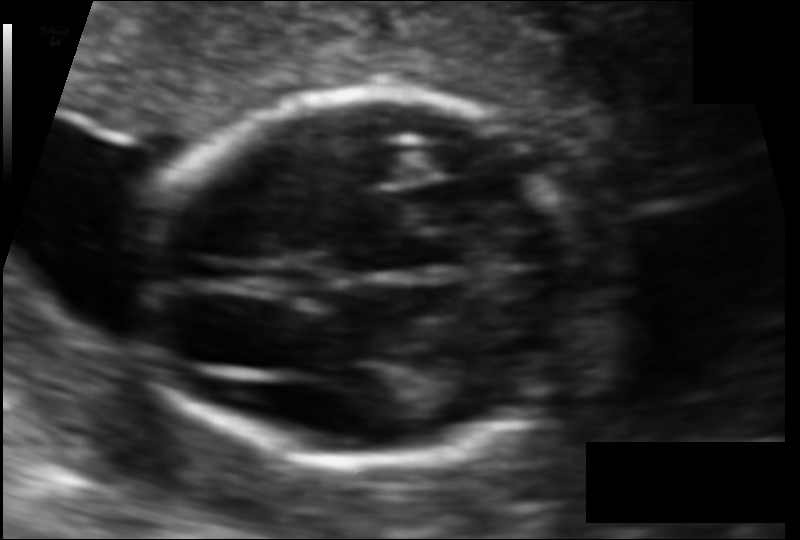
Fetal head ultrasound. Image width: 70.1 mm. Give [x1,y1,x2,y2] bounding boxes for each visible structure among: fetal head, CSP, LV.

Head: [145,92,583,464]